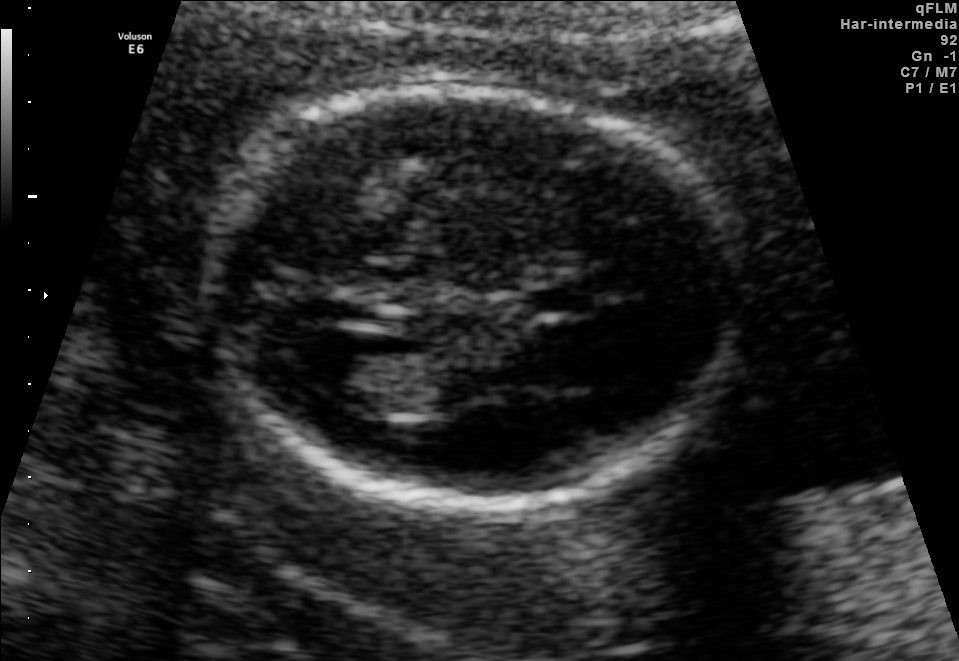
In this fetal brain, trans-ventricular plane, give bounding boxes for the head outline, cavum septum pellucidum (CSP), and lateral ventricle (LV), where visible.

Head: [183,78,772,515]
CSP: [523,288,597,313]
Lateral ventricle: [285,333,400,408]